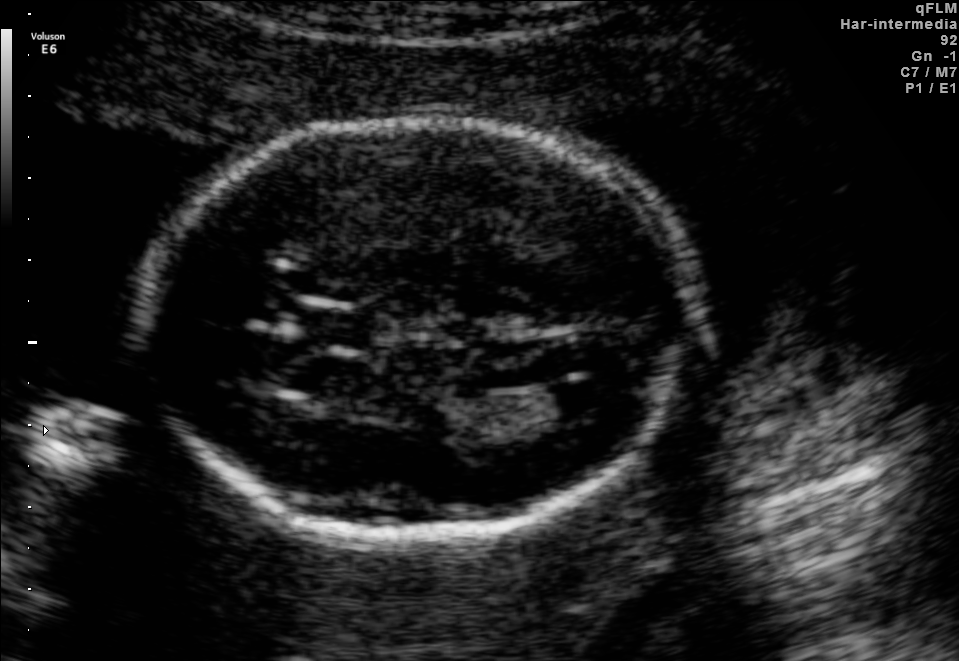
In this fetal brain, trans-ventricular plane, give bounding boxes for the head outline, cavum septum pellucidum (CSP), and lateral ventricle (LV), where visible.

Head: [133,111,706,546]
CSP: [290,300,392,357]
Lateral ventricle: [541,376,619,424]